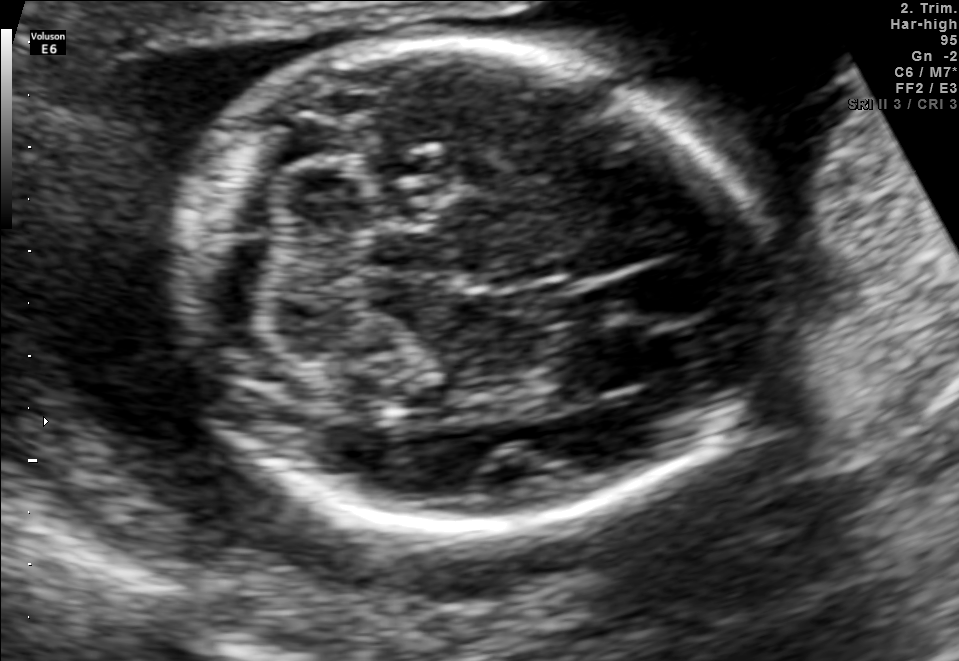
Which standard ultrasound plane is shown: fetal abdomen, fetal brain, fetal femur, fetal thorax, maternal cervix, or other? If it's fetal brain and one of the three standard brain planes (trans-thalamic, trans-cerebellum, trans-ventricular), name which.

Fetal brain (trans-cerebellum plane)